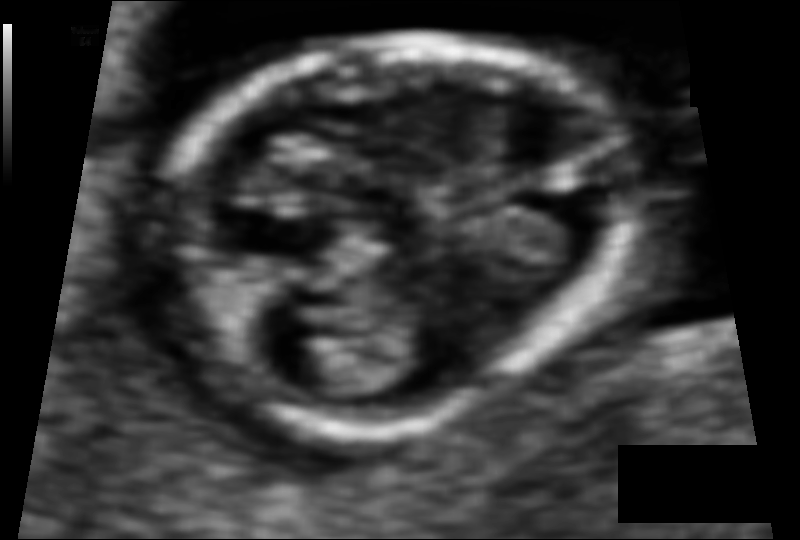
Estimate the fetal head circumference from this 2D ultrasound. Image width: 47.7 mm.

Head circumference: 85.4 mm.